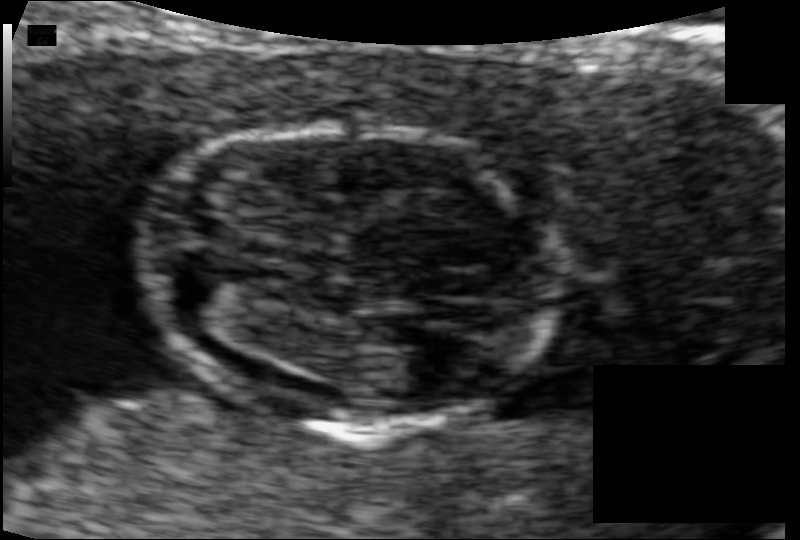
Fetal head ultrasound. Image width: 52.6 mm. Where is the fetal head?

Head bounding box: [144,128,551,428]